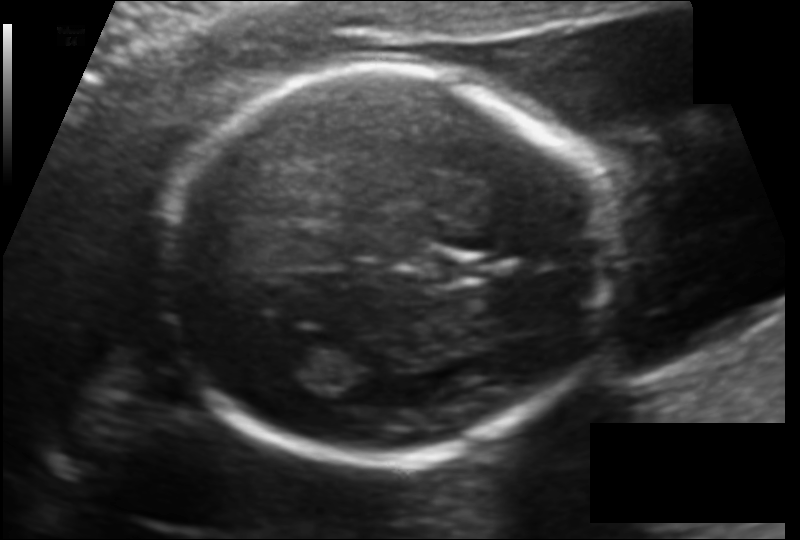
Measure the fetal head circumference shown in this ultrasound image. Image width: 98.0 mm.

Head circumference: 168.5 mm.